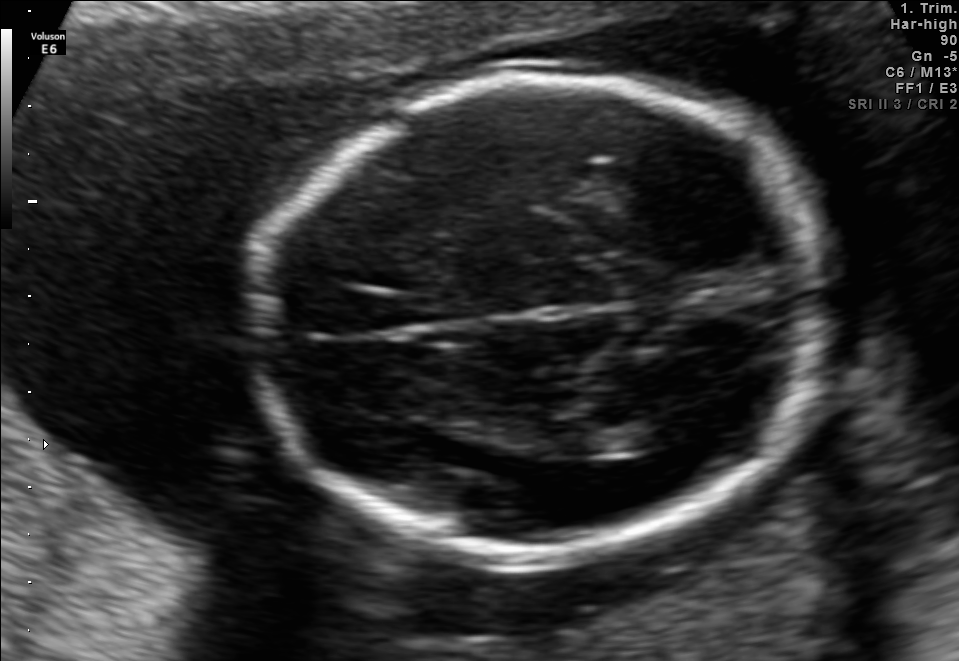
Fetal brain, trans-thalamic plane. Locate the fetal head and, if visible, the cavum septum pellucidum (CSP) and lateral ventricle (LV). Give bounding boxes as [x1,y1,x2,y2].

Head: [258,80,825,561]
Lateral ventricle: [625,405,703,456]